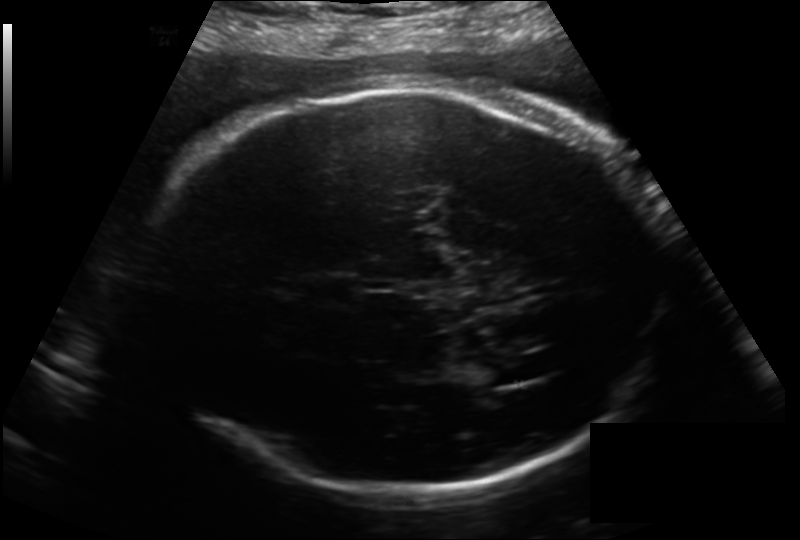
Estimate the fetal head circumference from this 2D ultrasound.

Head circumference: 324.6 mm (image width 171.3 mm).